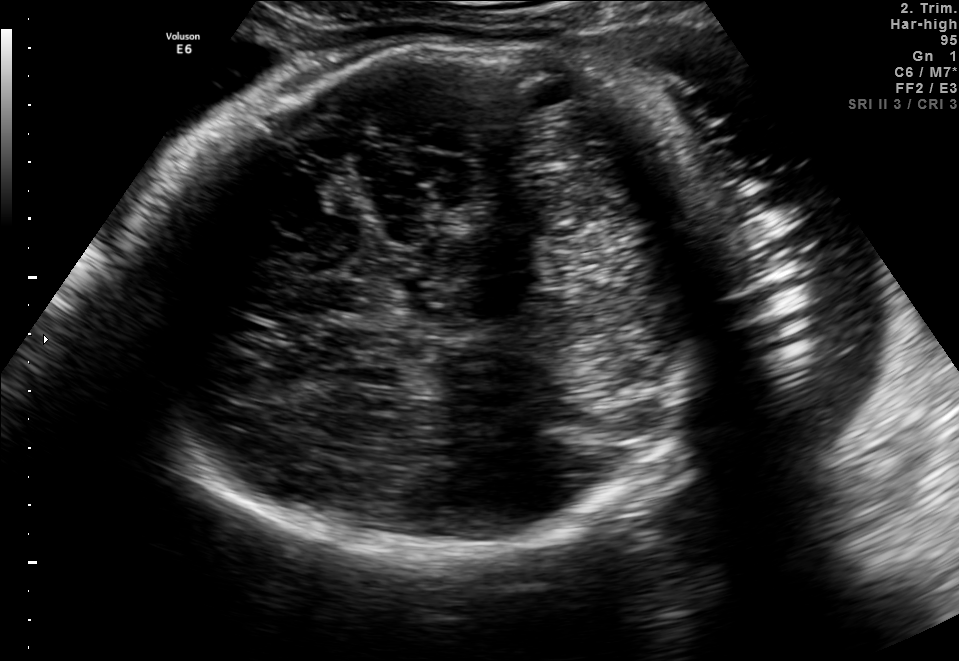
This is a 2D ultrasound frame. Does it show fetal abdomen, fetal brain, fetal femur, fetal thorax, maternal cervix, or other? If it's fetal brain and one of the three standard brain planes (trans-thalamic, trans-cerebellum, trans-ventricular), name which.

Fetal brain (trans-thalamic plane)